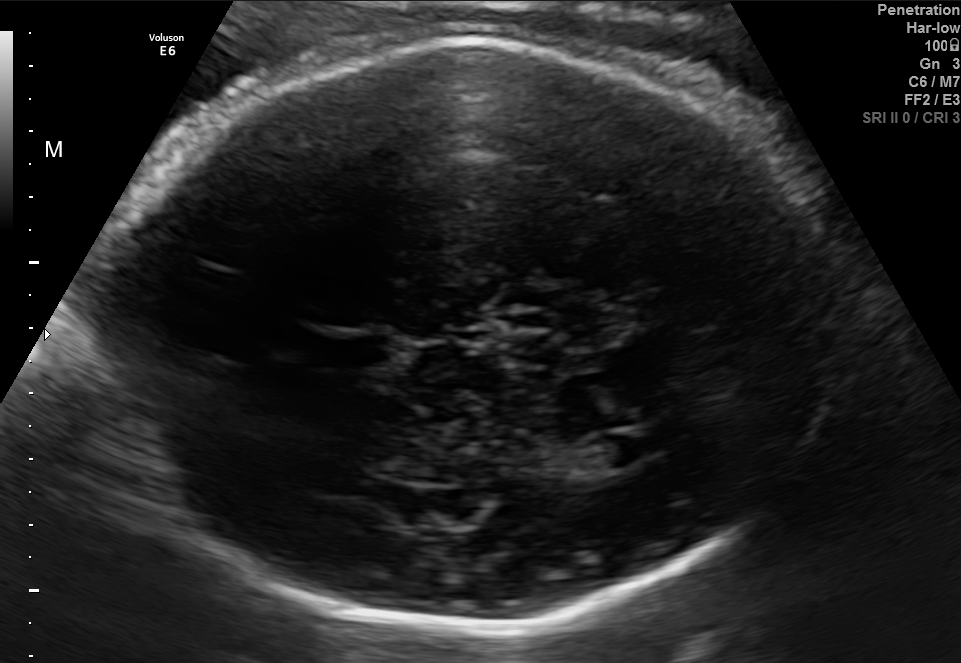
In this fetal brain, trans-ventricular plane, give the bounding box of the fetal head.

[87,31,870,634]